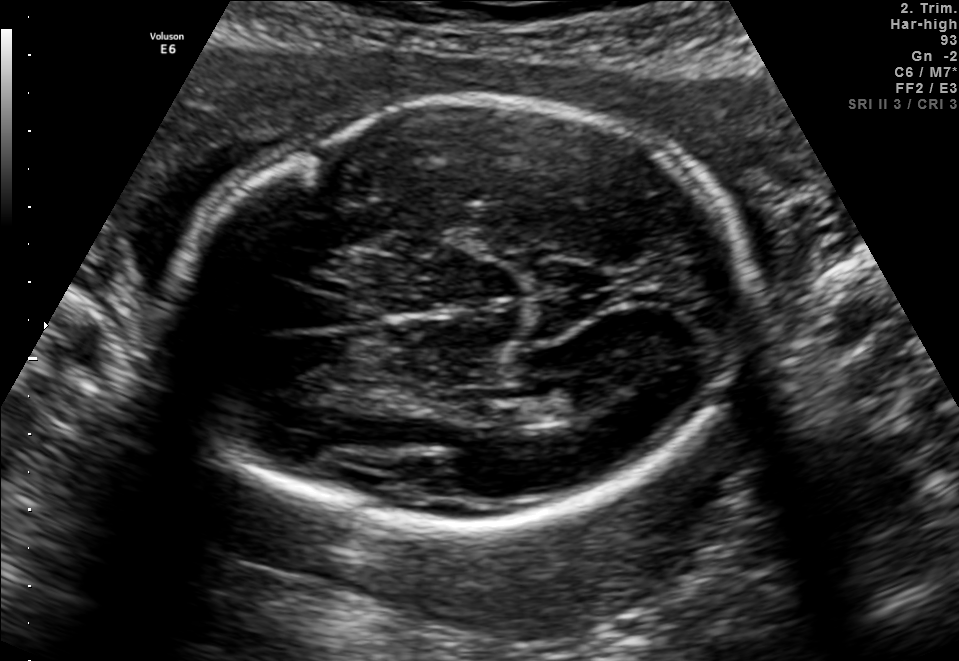
Fetal brain, trans-thalamic plane. Locate the fetal head.

Head: [180,102,753,519]